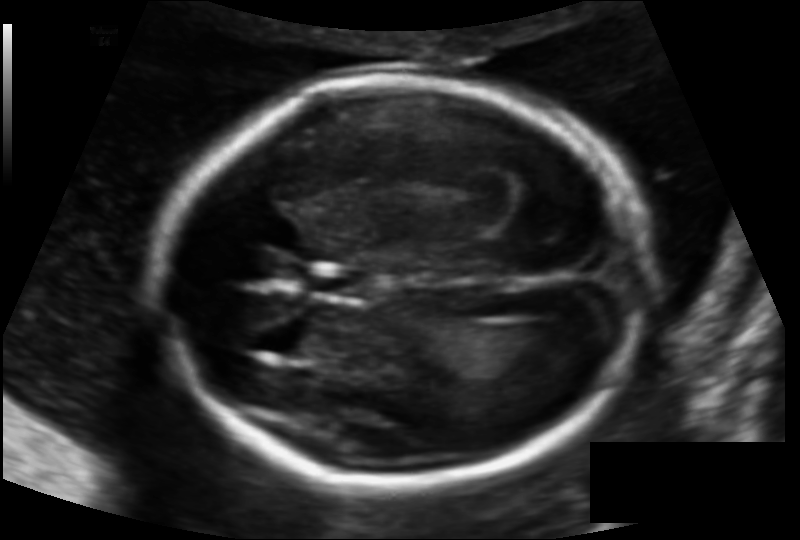
In this fetal head ultrasound, give bounding boxes for the head outline, cavum septum pellucidum (CSP), and lateral ventricle (LV), where visible. Image width: 97.8 mm.

Head: [155,83,645,484]
CSP: [306,263,370,302]